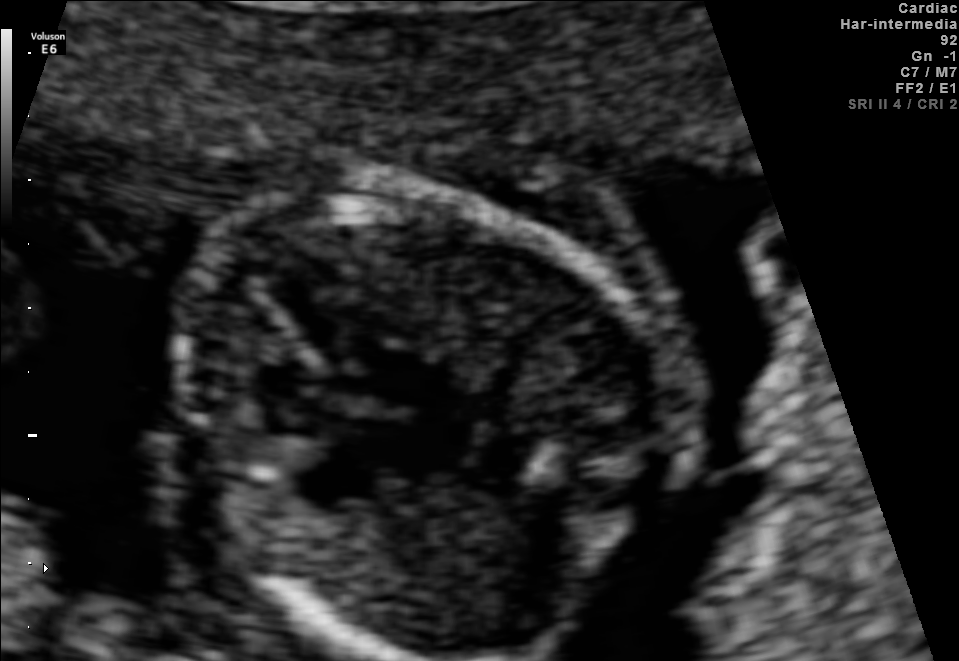
Classify this ultrasound image as one of these — fetal abdomen, fetal brain, fetal femur, fetal thorax, maternal cervix, or other. If it's fetal brain and one of the three standard brain planes (trans-thalamic, trans-cerebellum, trans-ventricular), name which.

Fetal thorax